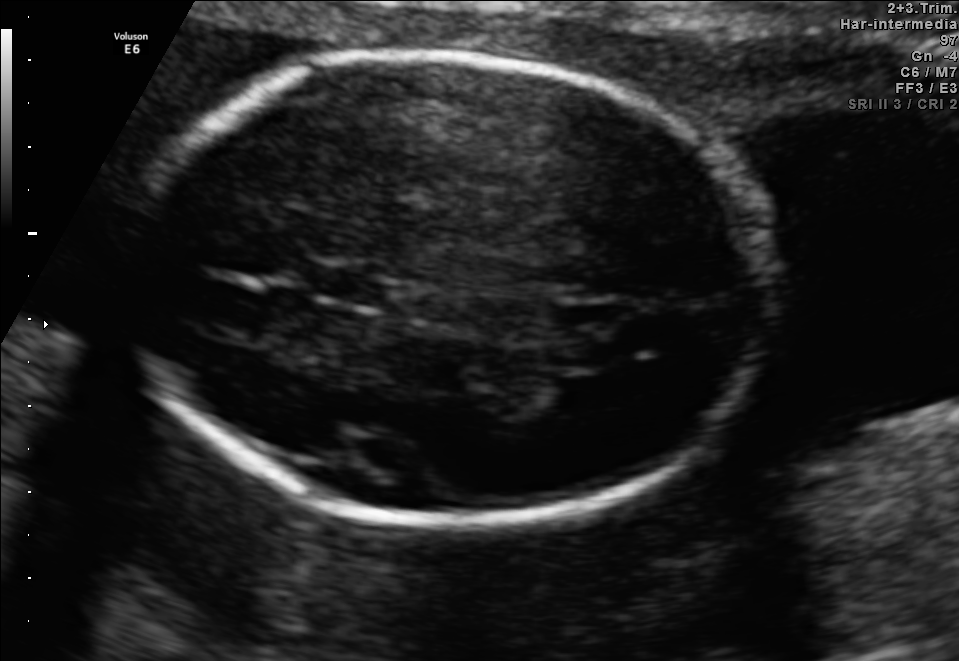
Fetal brain, trans-thalamic plane. Locate the cavum septum pellucidum.

CSP: [313,261,388,311]